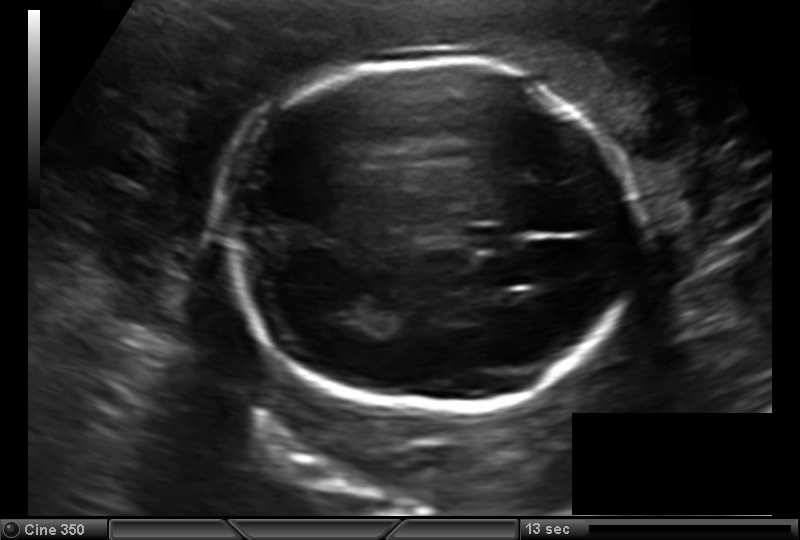
Fetal head ultrasound. Image width: 125.6 mm. Locate the cavum septum pellucidum.

CSP: [466,226,518,248]